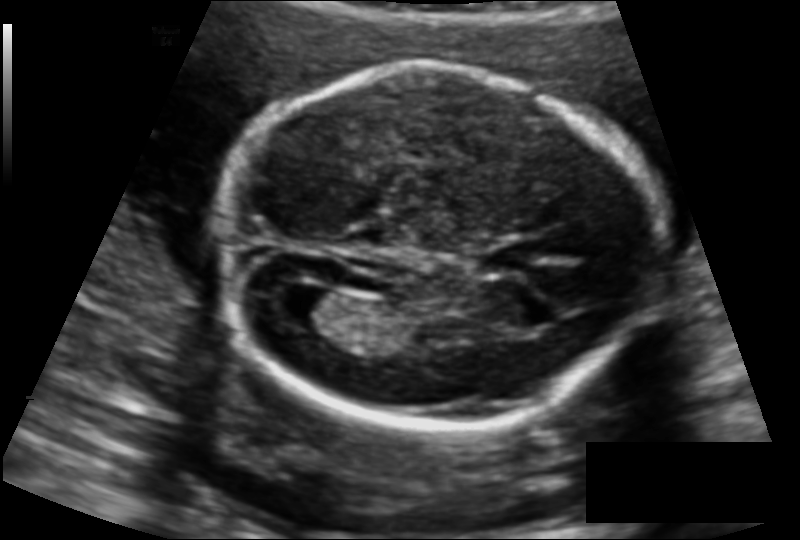
Fetal head ultrasound. Image width: 101.8 mm. Locate the cavum septum pellucidum.

CSP: [484,242,539,274]